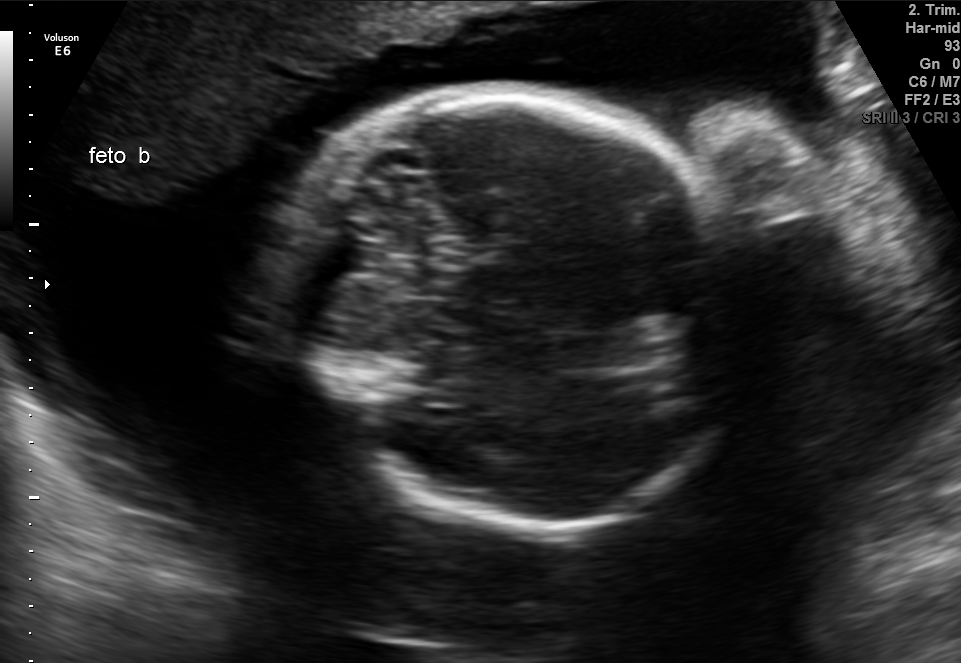
Classify this ultrasound image as one of these — fetal abdomen, fetal brain, fetal femur, fetal thorax, maternal cervix, or other. If it's fetal brain and one of the three standard brain planes (trans-thalamic, trans-cerebellum, trans-ventricular), name which.

Fetal brain (trans-cerebellum plane)